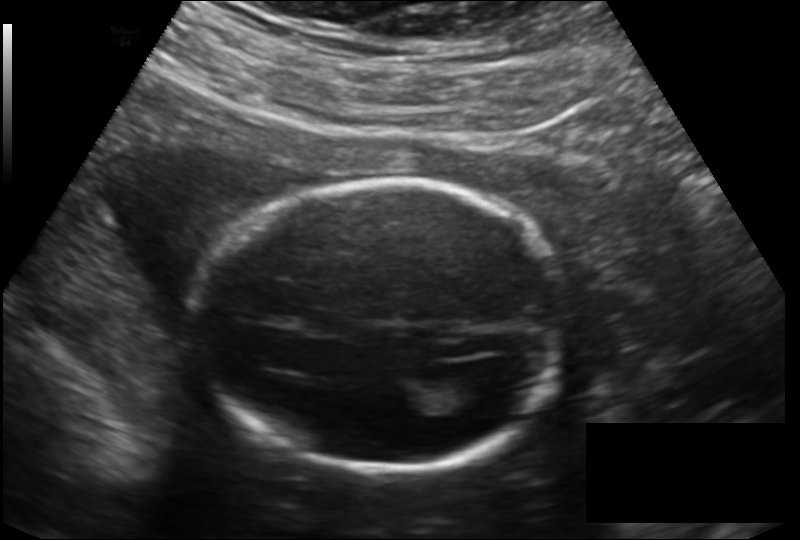
What is the fetal head circumference? Image width is 133.1 mm.

179.0 mm